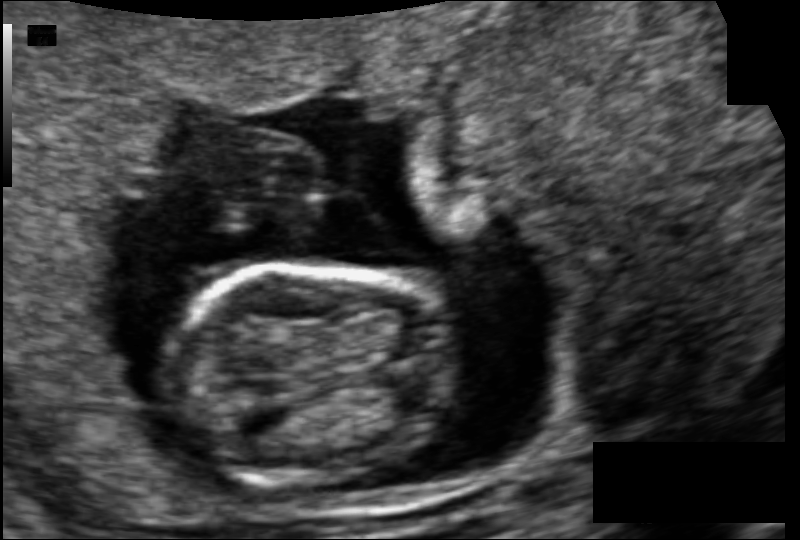
Fetal head ultrasound. Image width: 70.0 mm. Locate the fetal head and, if visible, the cavum septum pellucidum (CSP) and lateral ventricle (LV). Give bounding boxes as [x1,y1,x2,y2].

Head: [166,262,457,485]